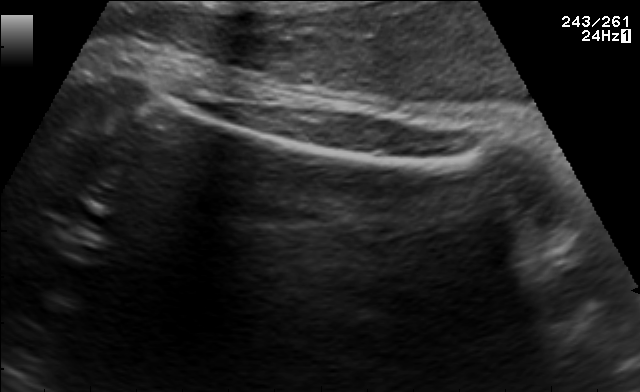
Classify this ultrasound image as one of these — fetal abdomen, fetal brain, fetal femur, fetal thorax, maternal cervix, or other. If it's fetal brain and one of the three standard brain planes (trans-thalamic, trans-cerebellum, trans-ventricular), name which.

Fetal femur